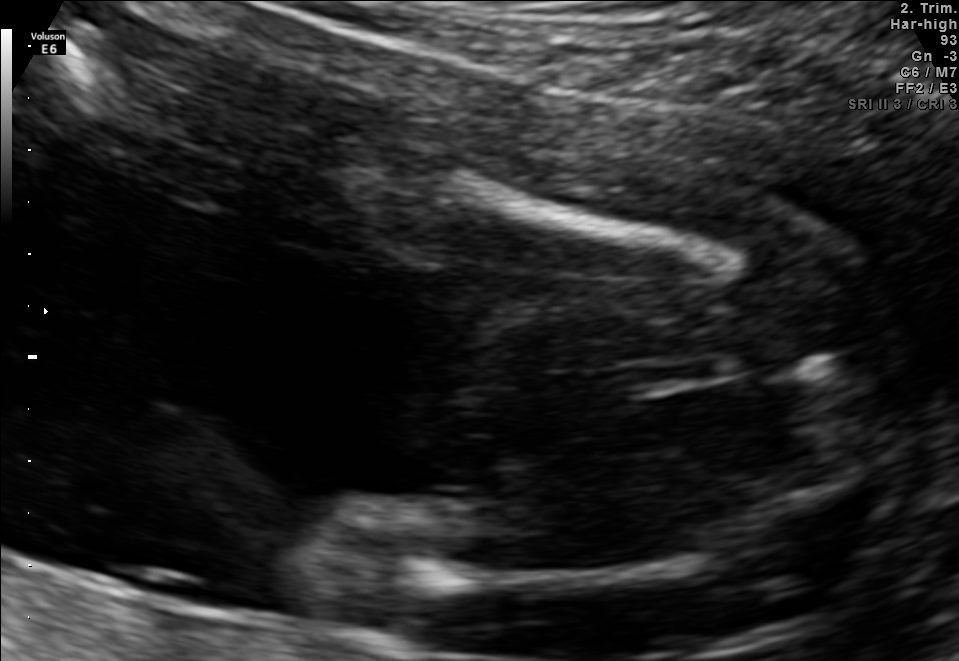
Which standard ultrasound plane is shown: fetal abdomen, fetal brain, fetal femur, fetal thorax, maternal cervix, or other? If it's fetal brain and one of the three standard brain planes (trans-thalamic, trans-cerebellum, trans-ventricular), name which.

Fetal femur